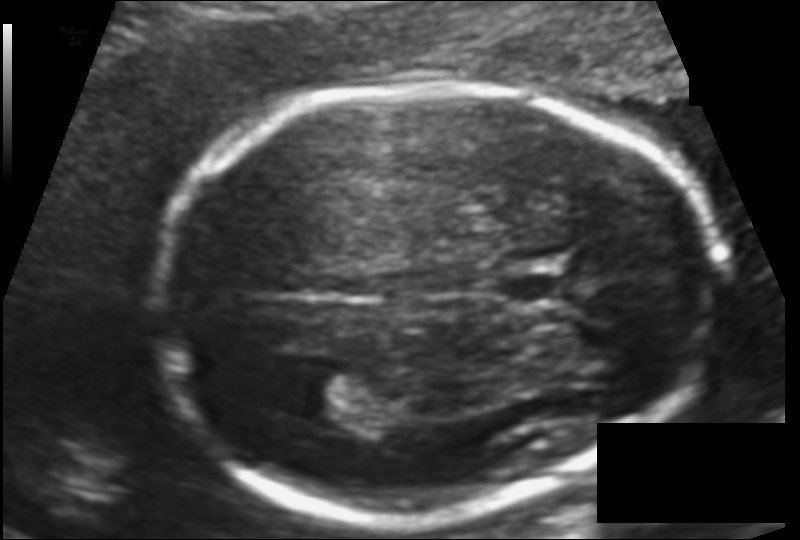
Estimate the fetal head circumference from this 2D ultrasound. Image width: 87.8 mm.

Head circumference: 177.4 mm.